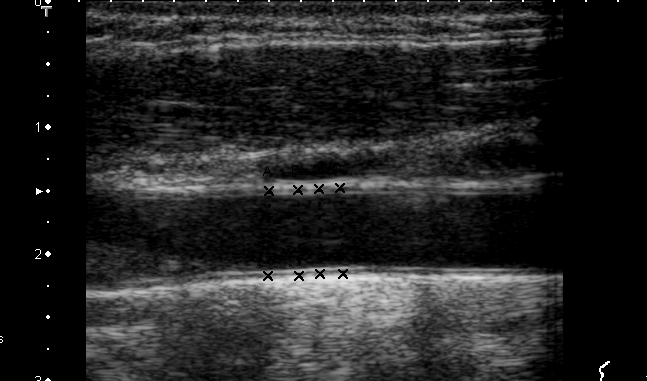
Identify the standard plane in this ultrasound image: fetal abdomen, fetal brain, fetal femur, fetal thorax, maternal cervix, or other. If it's fetal brain and one of the three standard brain planes (trans-thalamic, trans-cerebellum, trans-ventricular), name which.

Other